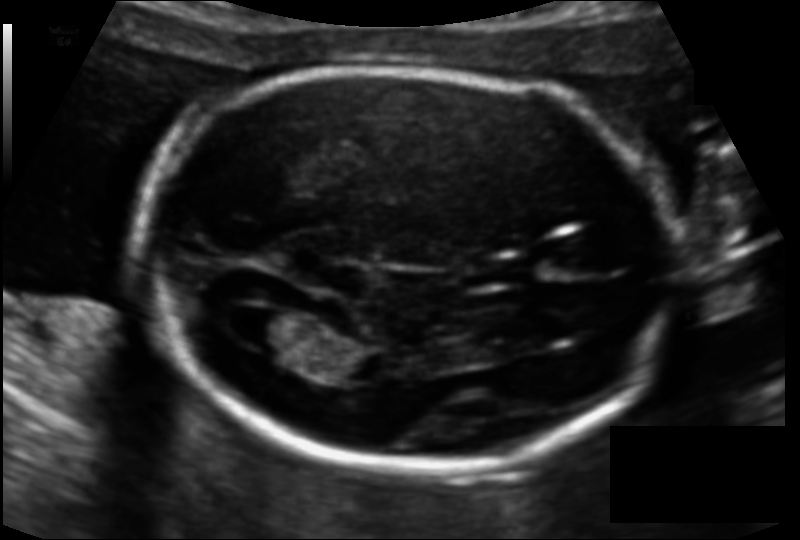
In this fetal head ultrasound, give the bounding box of the cavum septum pellucidum. Image width: 89.1 mm.

[468,252,532,293]